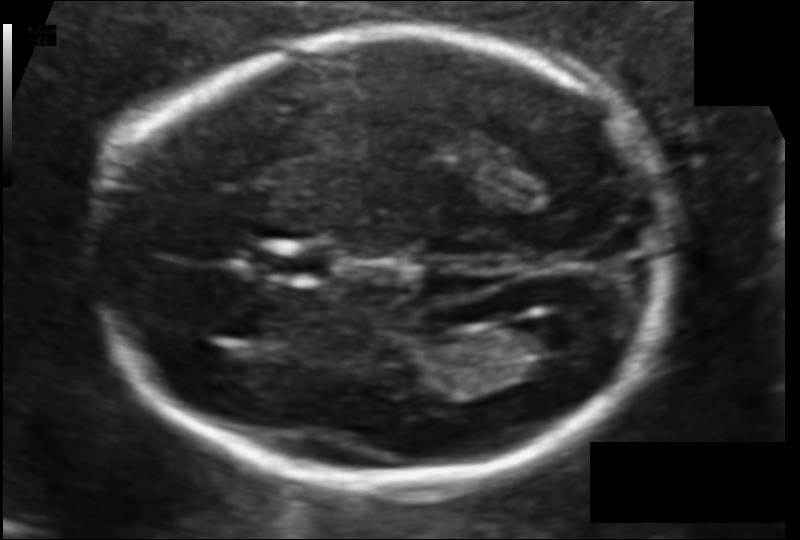
Fetal head ultrasound. Image width: 85.0 mm. Locate the fetal head and, if visible, the cavum septum pellucidum (CSP) and lateral ventricle (LV). Give bounding boxes as [x1,y1,x2,y2].

Head: [98,32,670,485]
CSP: [251,245,329,284]
Lateral ventricle: [496,307,600,383]